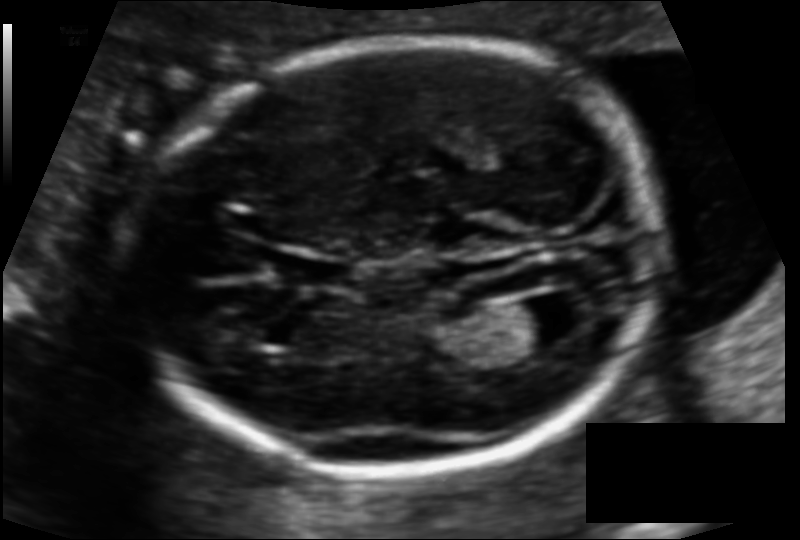
Fetal head ultrasound. Image width: 88.1 mm. Locate the fetal head and, if visible, the cavum septum pellucidum (CSP) and lateral ventricle (LV). Give bounding boxes as [x1,y1,x2,y2].

Head: [138,40,662,471]
CSP: [284,253,353,292]
Lateral ventricle: [502,288,585,354]